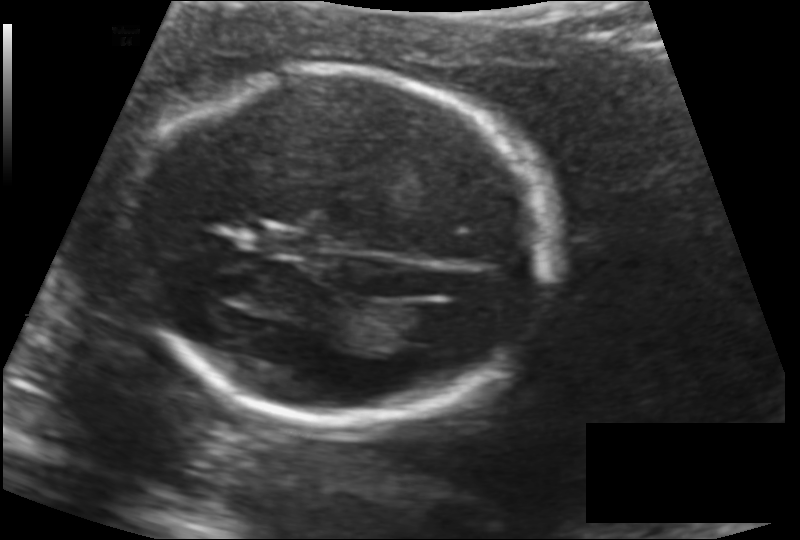
In this fetal head ultrasound, give the bounding box of the lateral ventricle. Image width: 105.6 mm.

[393,303,454,343]